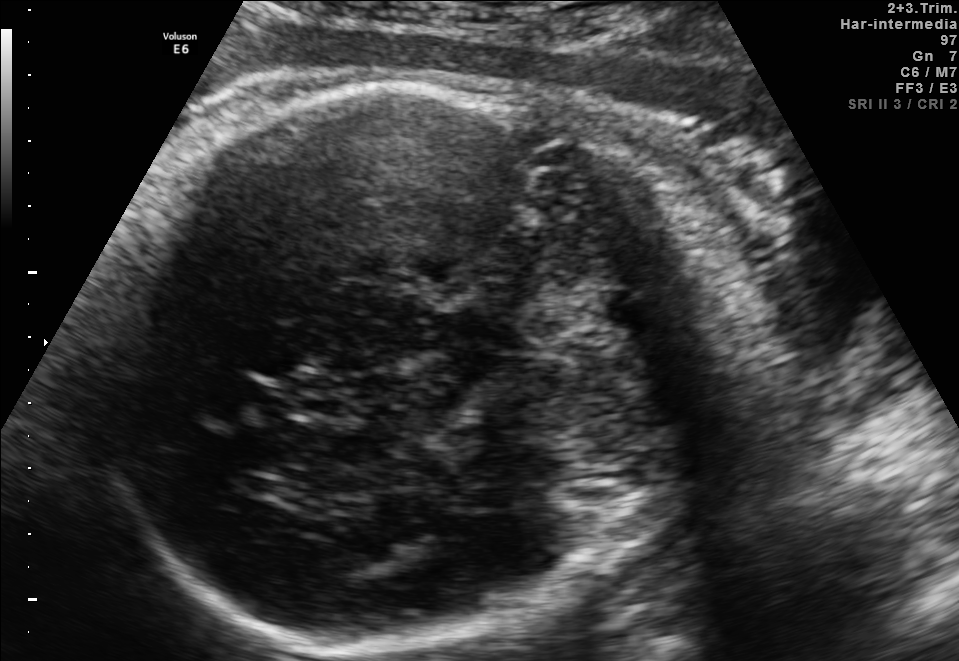
Fetal brain, trans-thalamic plane. Where is the fetal head?

Head bounding box: [86,75,759,636]